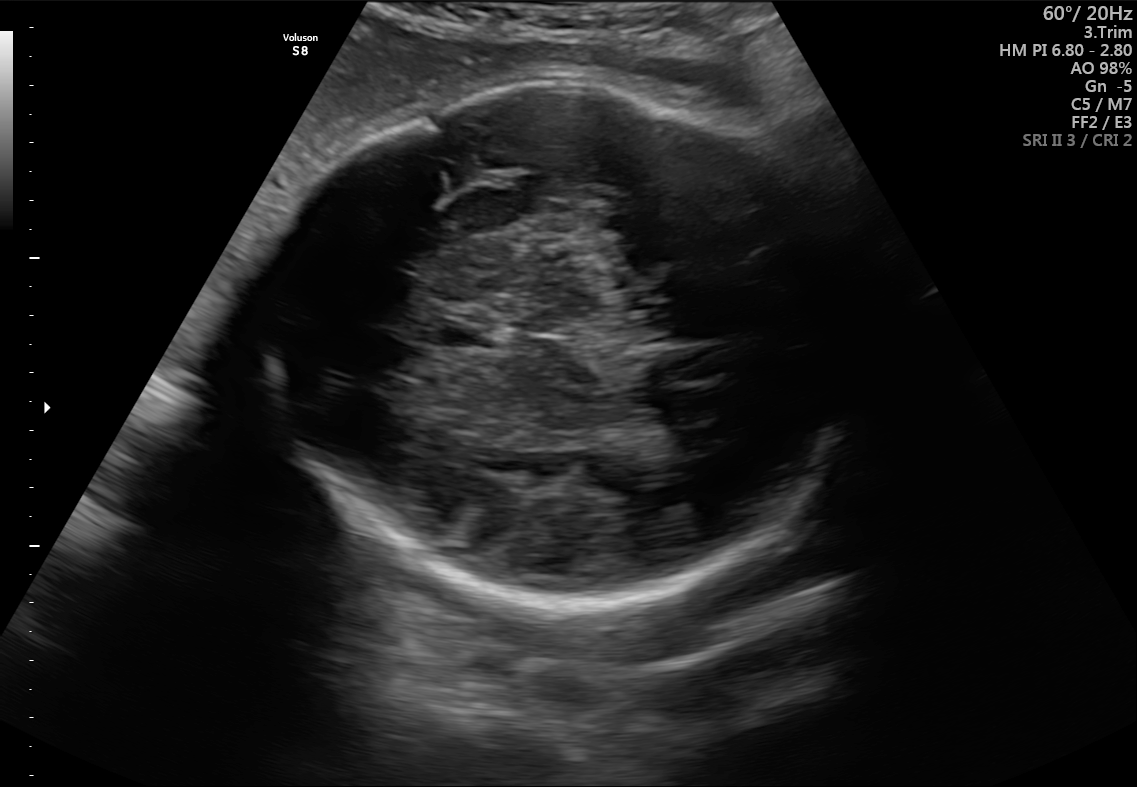
Fetal brain, trans-thalamic plane. Locate the cavum septum pellucidum.

CSP: [434,313,496,349]